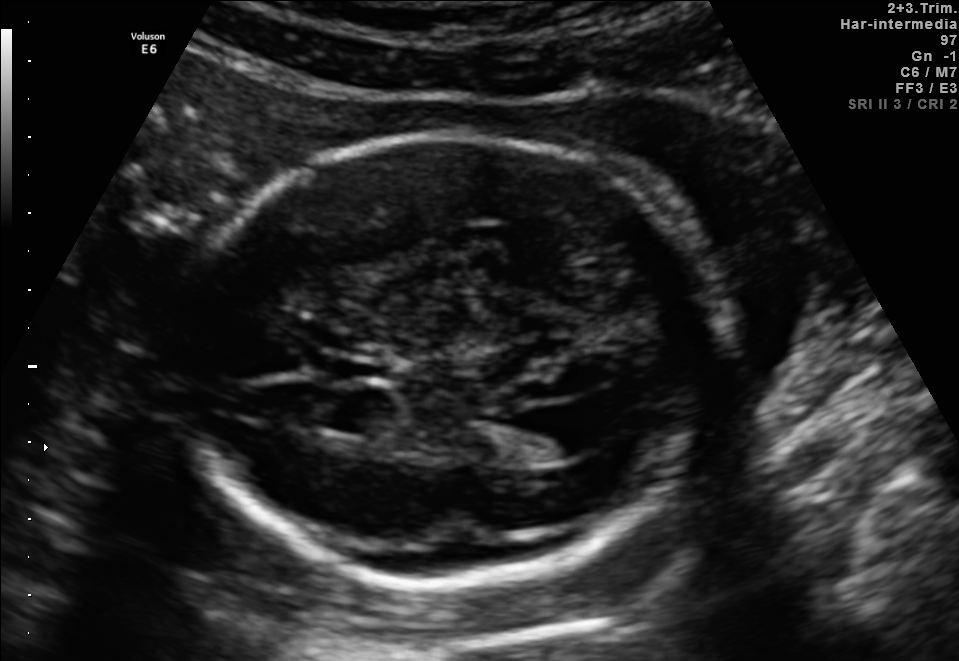
Fetal brain, trans-ventricular plane. Locate the fetal head.

Head: [162,127,747,598]